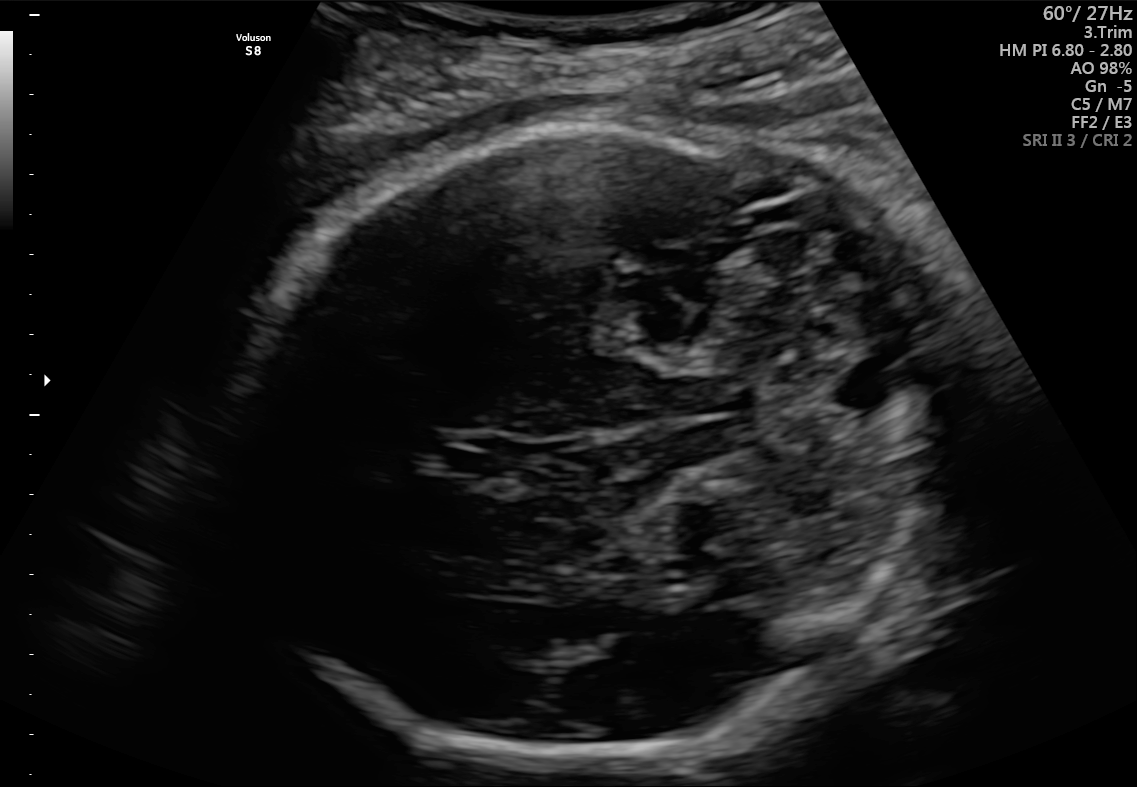
Fetal brain, trans-cerebellum plane. Locate the fetal head.

Head: [230,127,947,755]